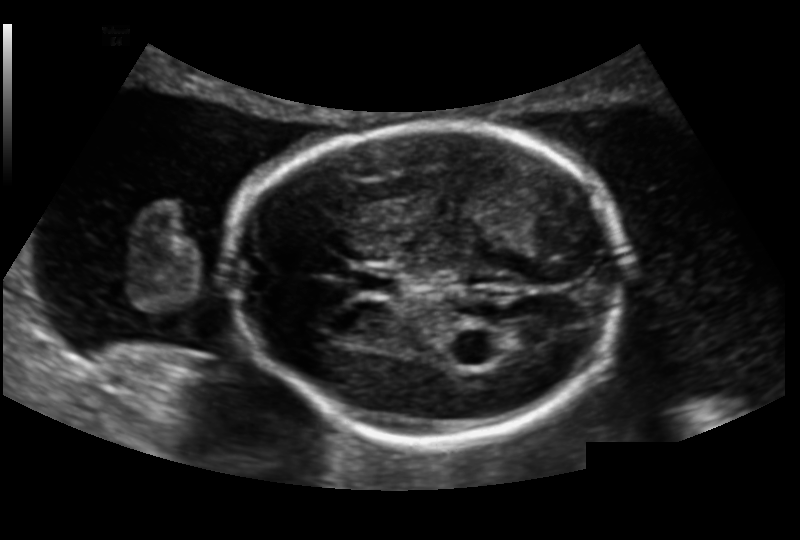
Fetal head ultrasound. Image width: 121.1 mm. Where is the fetal head?

Head bounding box: [229,123,626,444]